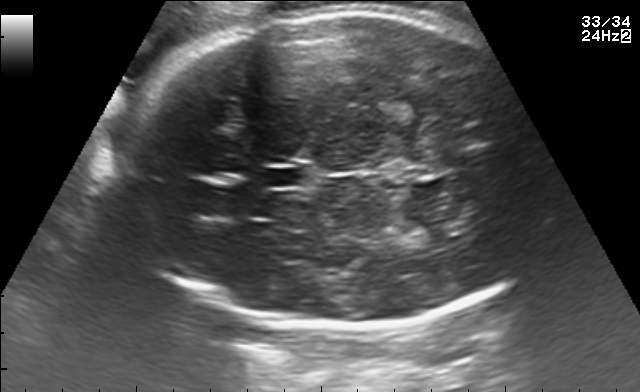
This is a 2D ultrasound frame. Does it show fetal abdomen, fetal brain, fetal femur, fetal thorax, maternal cervix, or other? If it's fetal brain and one of the three standard brain planes (trans-thalamic, trans-cerebellum, trans-ventricular), name which.

Fetal brain (trans-thalamic plane)